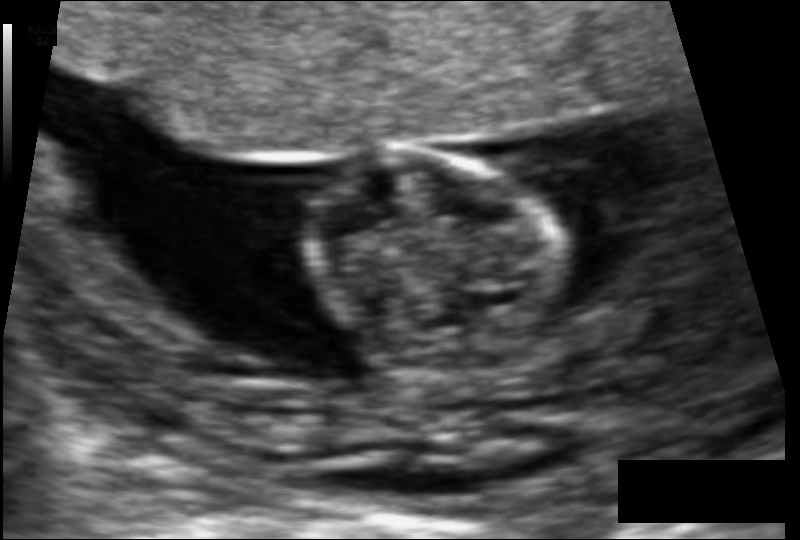
Fetal head ultrasound. Image width: 63.2 mm. Locate the fetal head and, if visible, the cavum septum pellucidum (CSP) and lateral ventricle (LV). Give bounding boxes as [x1,y1,x2,y2].

Head: [306,150,571,377]